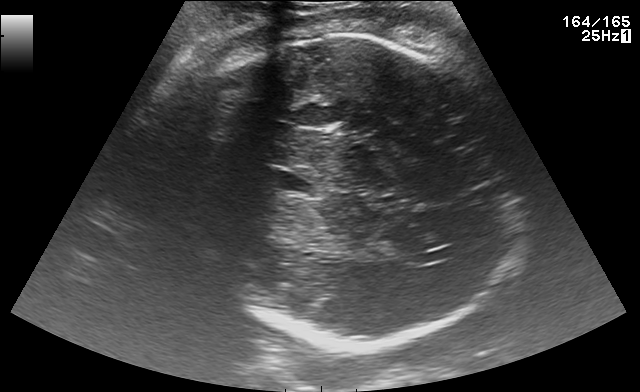
In this fetal brain, trans-thalamic plane, give bounding boxes for the head outline, cavum septum pellucidum (CSP), and lateral ventricle (LV), where visible.

Head: [190,36,516,346]
CSP: [276,169,313,193]
Lateral ventricle: [413,243,456,269]